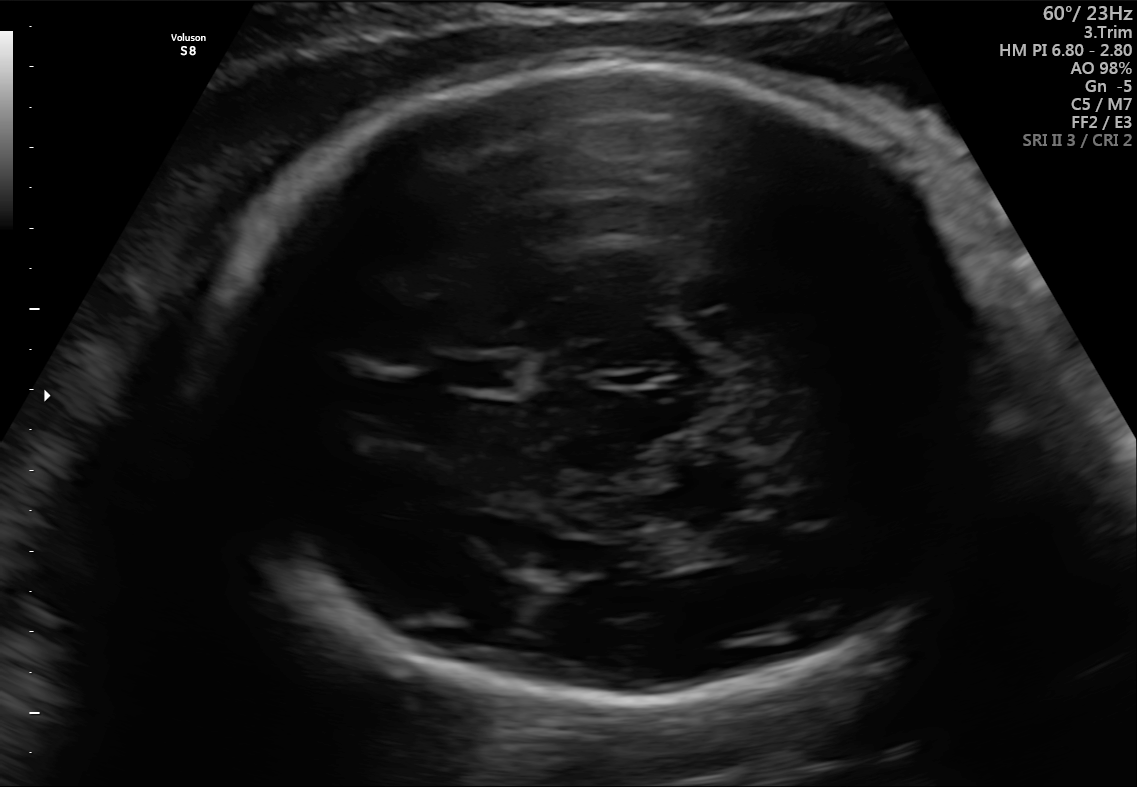
Fetal brain, trans-thalamic plane. Locate the fetal head and, if visible, the cavum septum pellucidum (CSP) and lateral ventricle (LV). Give bounding boxes as [x1,y1,x2,y2].

Head: [199,64,1026,706]
CSP: [435,355,523,391]
Lateral ventricle: [671,506,777,571]